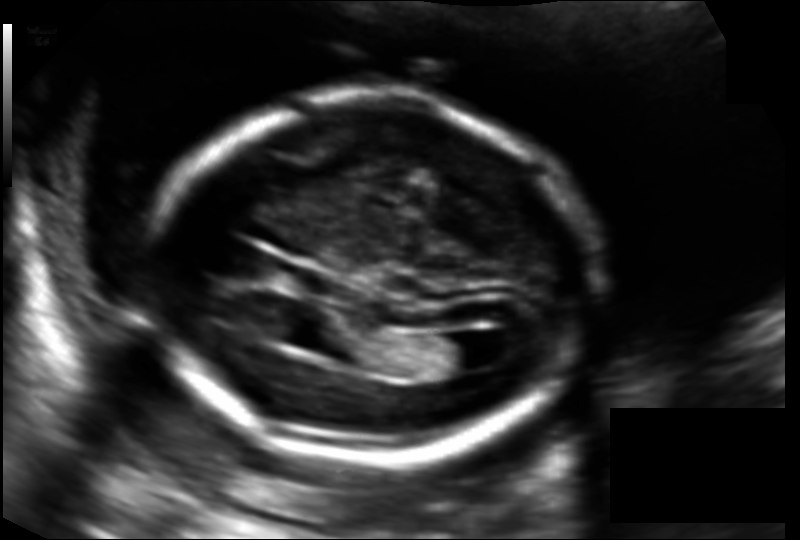
Fetal head ultrasound. Image width: 104.2 mm. Where is the fetal head?

Head bounding box: [151,97,591,461]